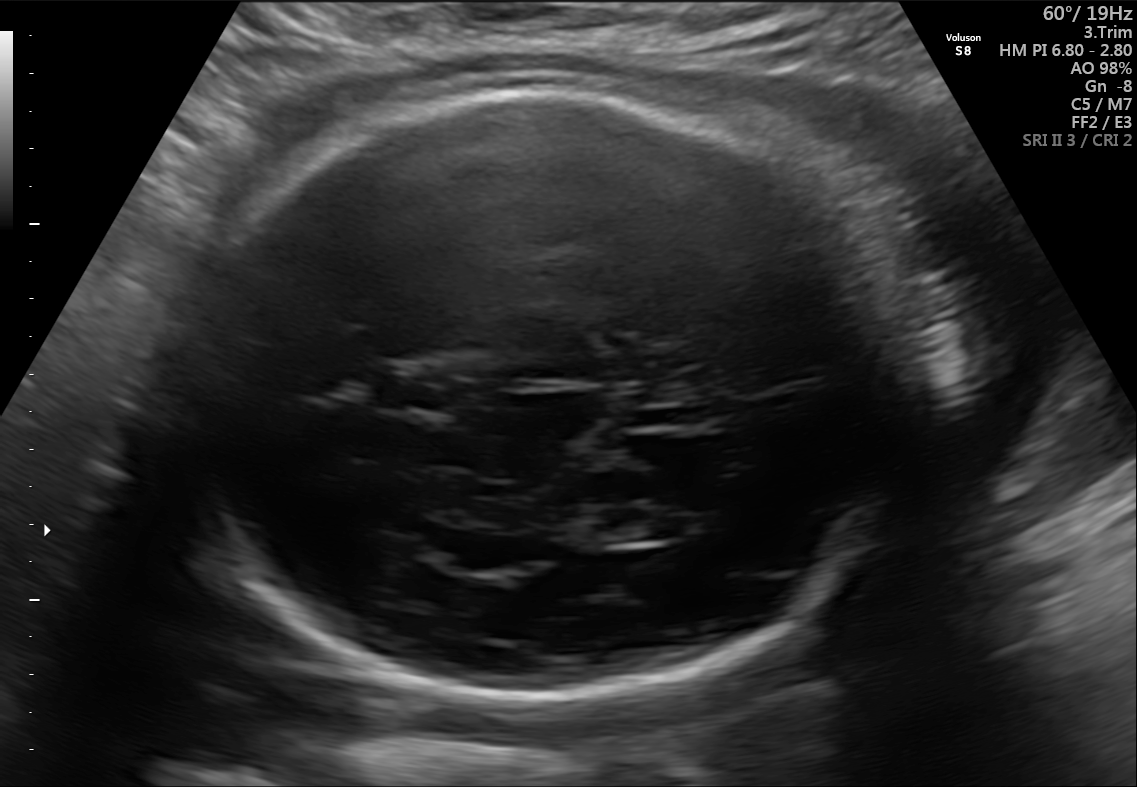
In this fetal brain, trans-thalamic plane, give the bounding box of the cavum septum pellucidum.

[377,370,450,410]